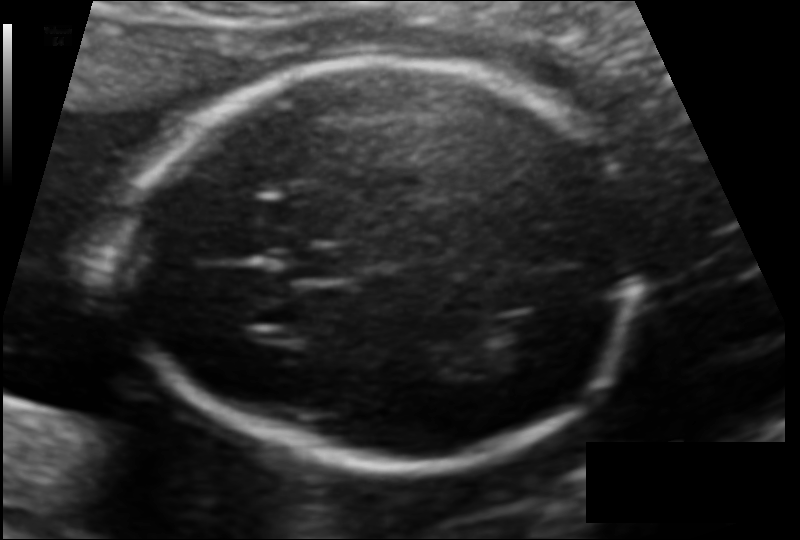
Fetal head ultrasound. Image width: 92.5 mm. Where is the cavum septum pellucidum?

CSP bounding box: [279,247,351,282]